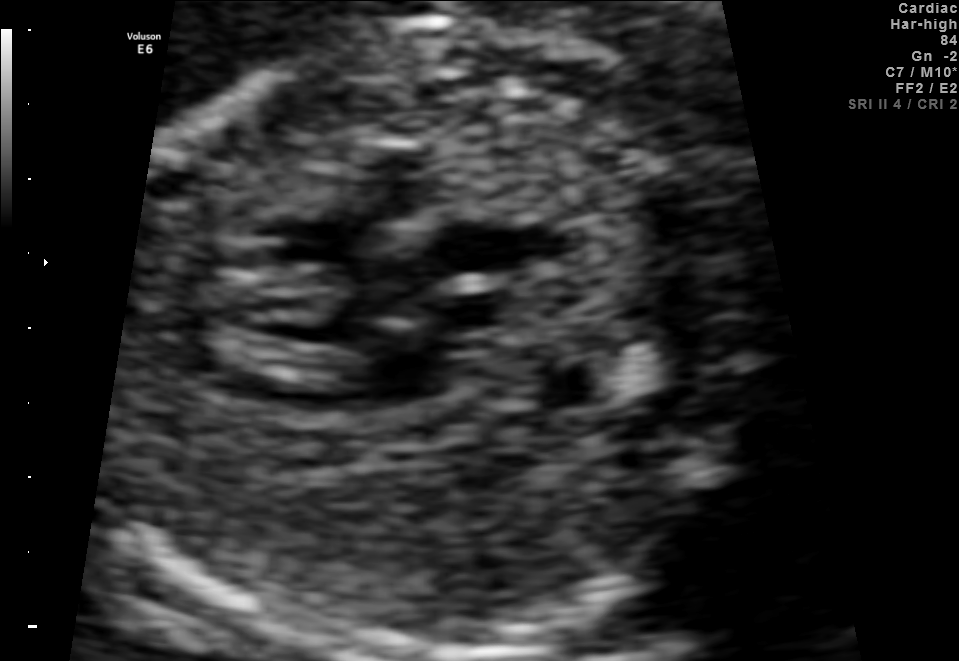
Which standard ultrasound plane is shown: fetal abdomen, fetal brain, fetal femur, fetal thorax, maternal cervix, or other? If it's fetal brain and one of the three standard brain planes (trans-thalamic, trans-cerebellum, trans-ventricular), name which.

Other